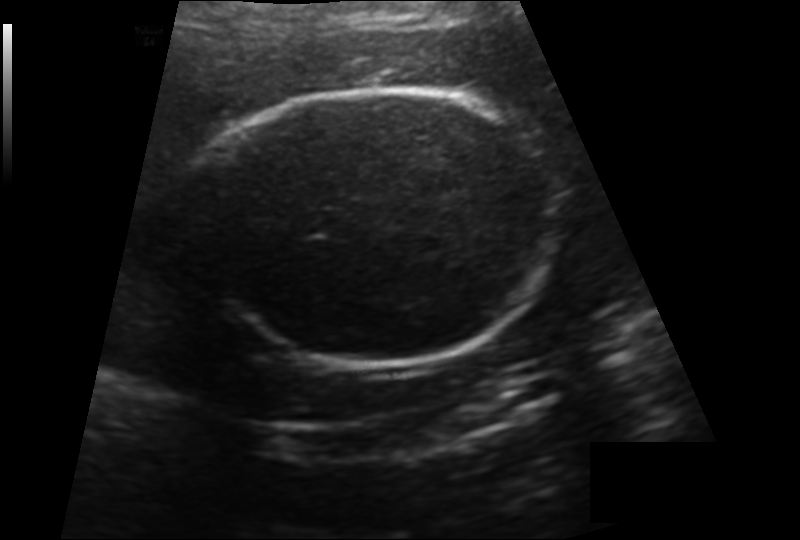
Fetal head ultrasound. Image width: 133.0 mm. Locate the fetal head and, if visible, the cavum septum pellucidum (CSP) and lateral ventricle (LV). Give bounding boxes as [x1,y1,x2,y2].

Head: [199,87,552,364]